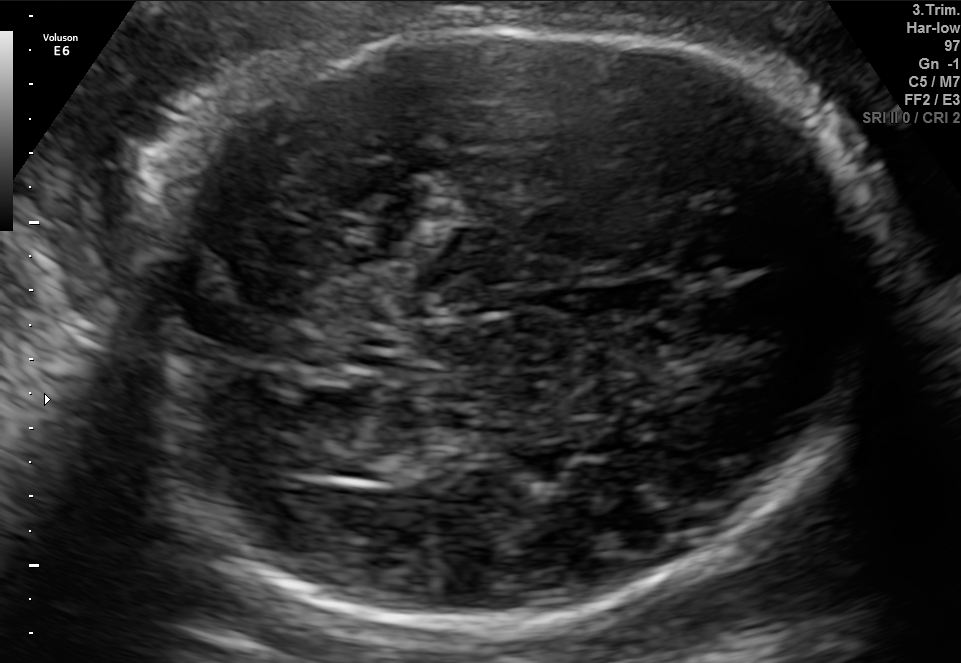
Which standard ultrasound plane is shown: fetal abdomen, fetal brain, fetal femur, fetal thorax, maternal cervix, or other? If it's fetal brain and one of the three standard brain planes (trans-thalamic, trans-cerebellum, trans-ventricular), name which.

Fetal brain (trans-thalamic plane)